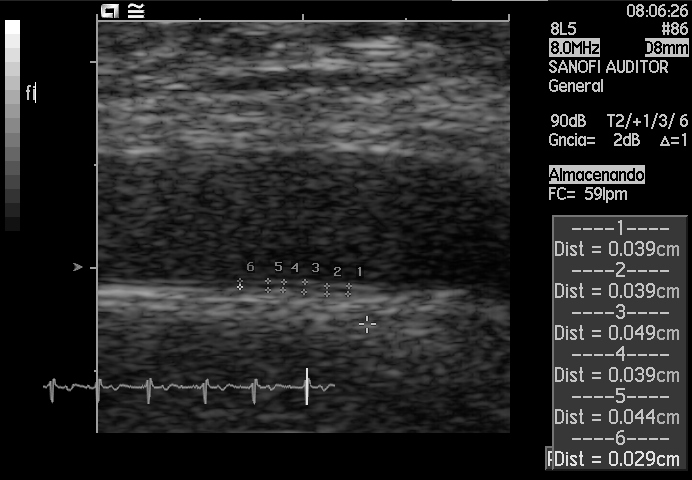
Identify the standard plane in this ultrasound image: fetal abdomen, fetal brain, fetal femur, fetal thorax, maternal cervix, or other. If it's fetal brain and one of the three standard brain planes (trans-thalamic, trans-cerebellum, trans-ventricular), name which.

Other